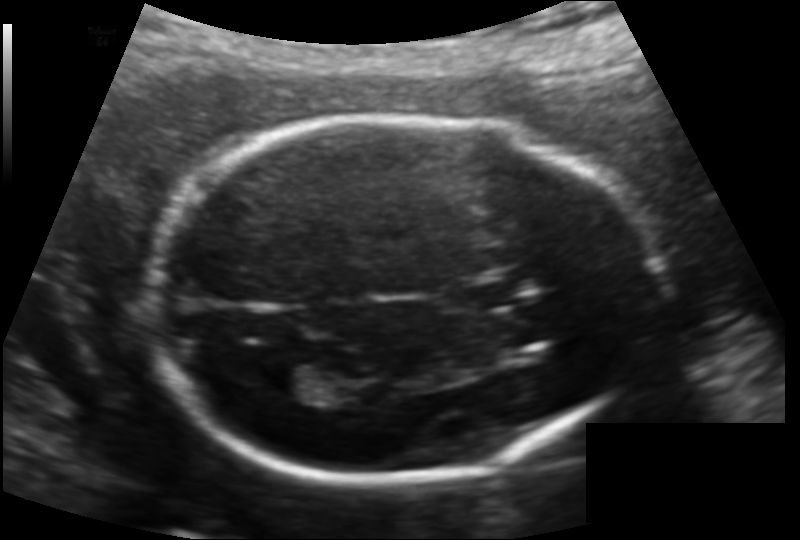
Estimate the fetal head circumference from this 2D ultrasound. Image width: 105.6 mm.

Head circumference: 189.4 mm.